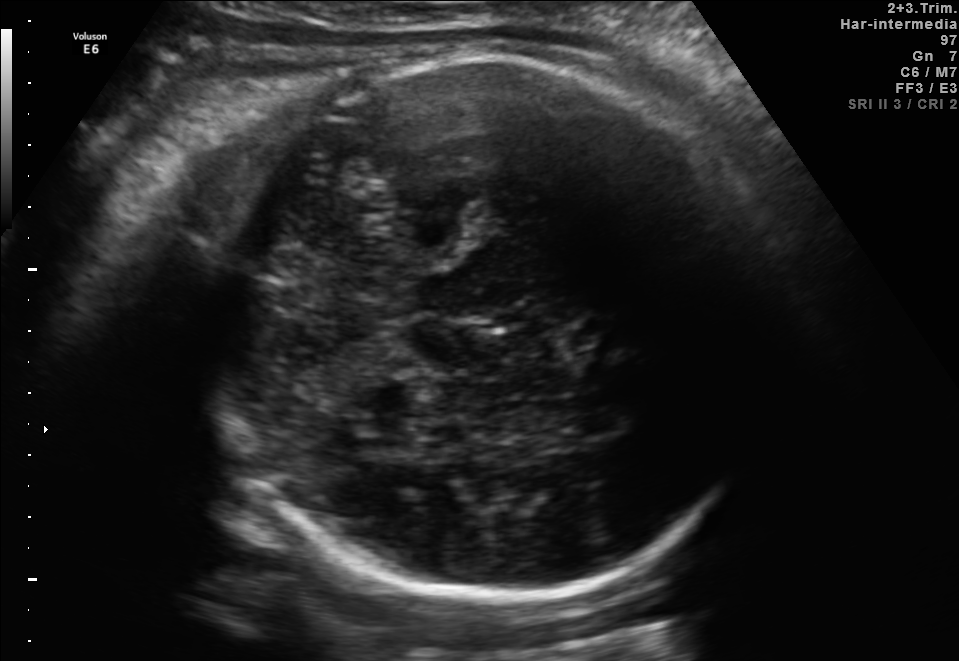
Fetal brain, trans-cerebellum plane. Give [x1,y1,x2,y2] bounding boxes for each visible structure among: fetal head, CSP, LV.

Head: [214,57,769,602]